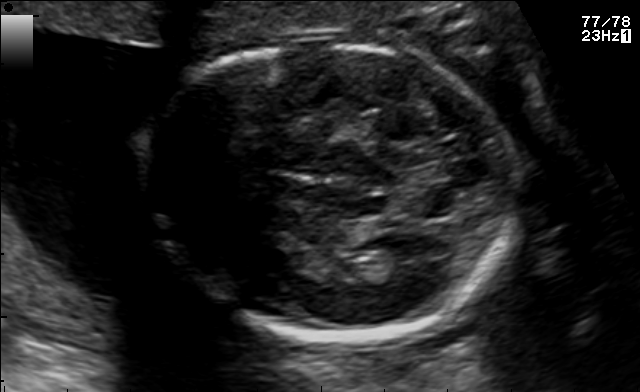
Fetal brain, trans-thalamic plane. Where is the fetal head?

Head bounding box: [153,37,517,337]